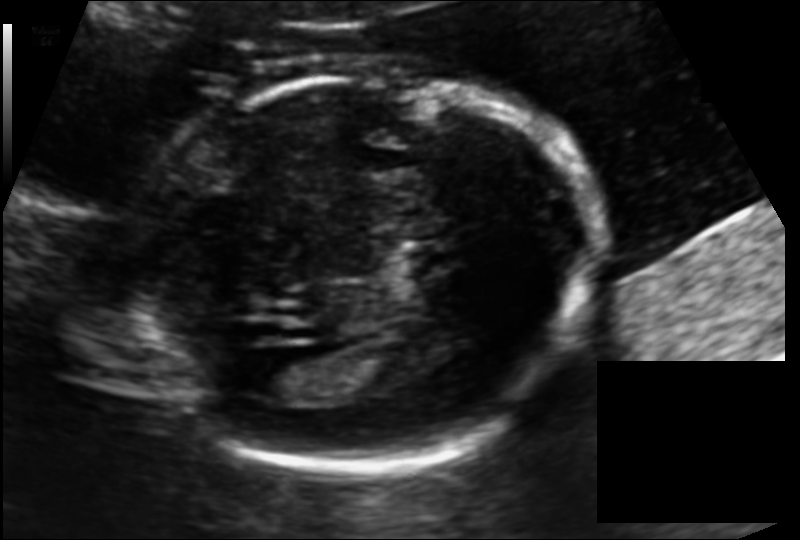
In this fetal head ultrasound, give bounding boxes for the head outline, cavum septum pellucidum (CSP), and lateral ventricle (LV), where visible. Image width: 99.9 mm.

Head: [122,74,596,468]
Lateral ventricle: [258,358,323,397]